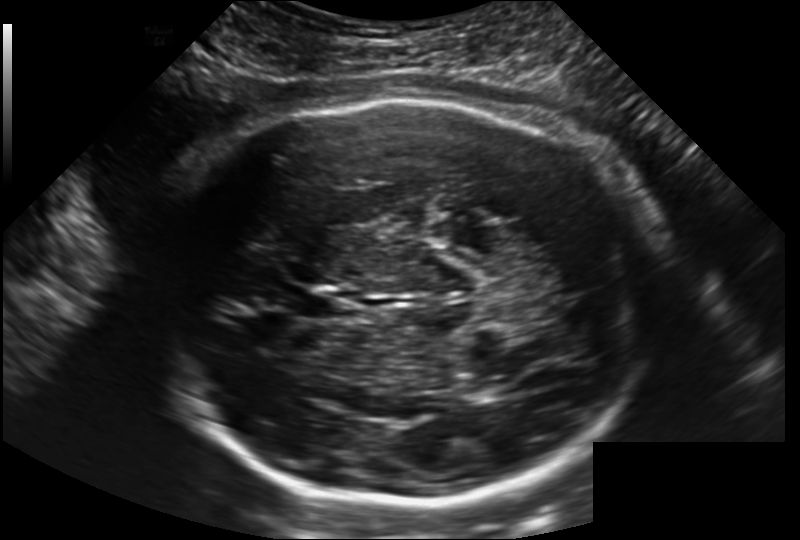
In this fetal head ultrasound, give the bounding box of the cavum septum pellucidum. Image width: 161.6 mm.

[286,287,343,321]